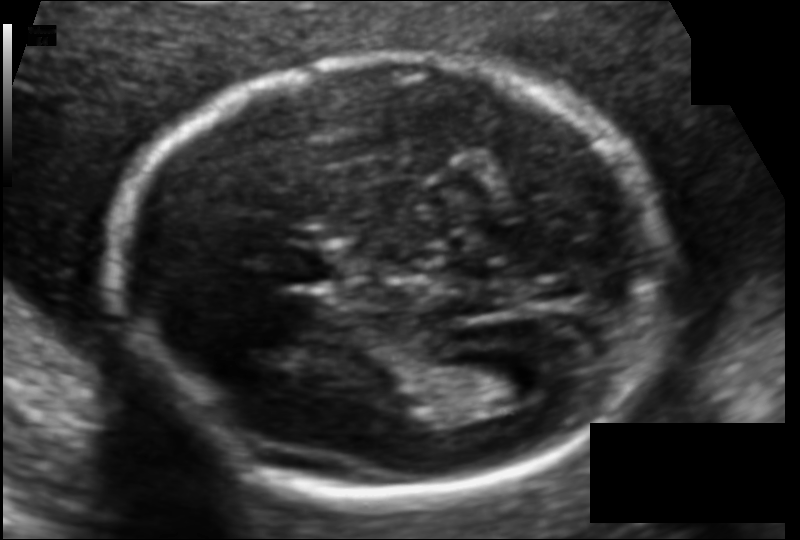
Fetal head ultrasound. Image width: 83.5 mm. Locate the fetal head and, if visible, the cavum septum pellucidum (CSP) and lateral ventricle (LV). Give bounding boxes as [x1,y1,x2,y2].

Head: [113,56,668,498]
CSP: [270,245,334,287]
Lateral ventricle: [460,346,554,413]